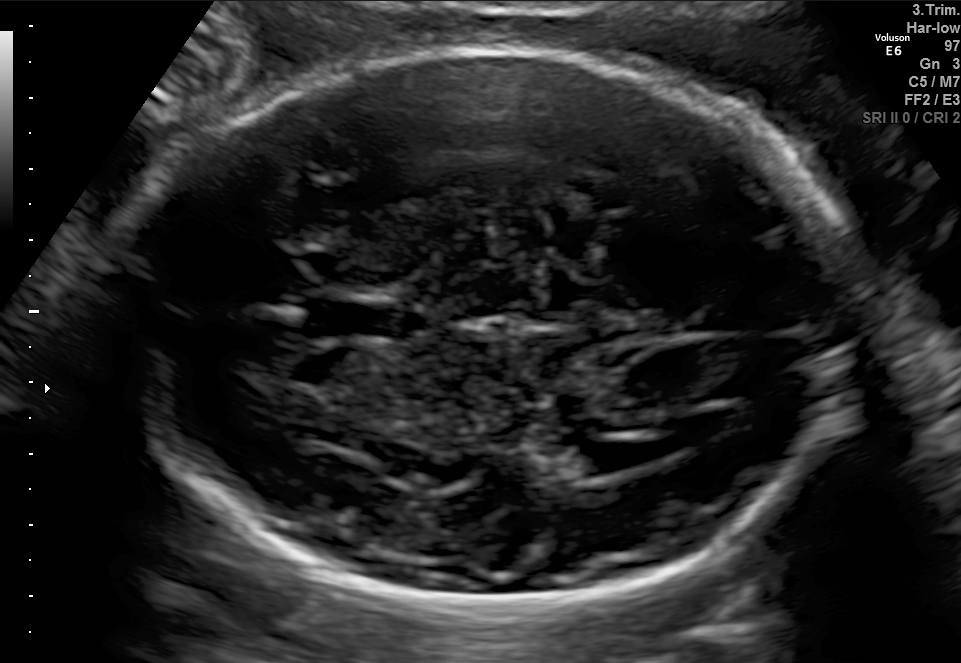
Fetal brain, trans-ventricular plane. Locate the fetal head.

Head: [112,44,875,617]